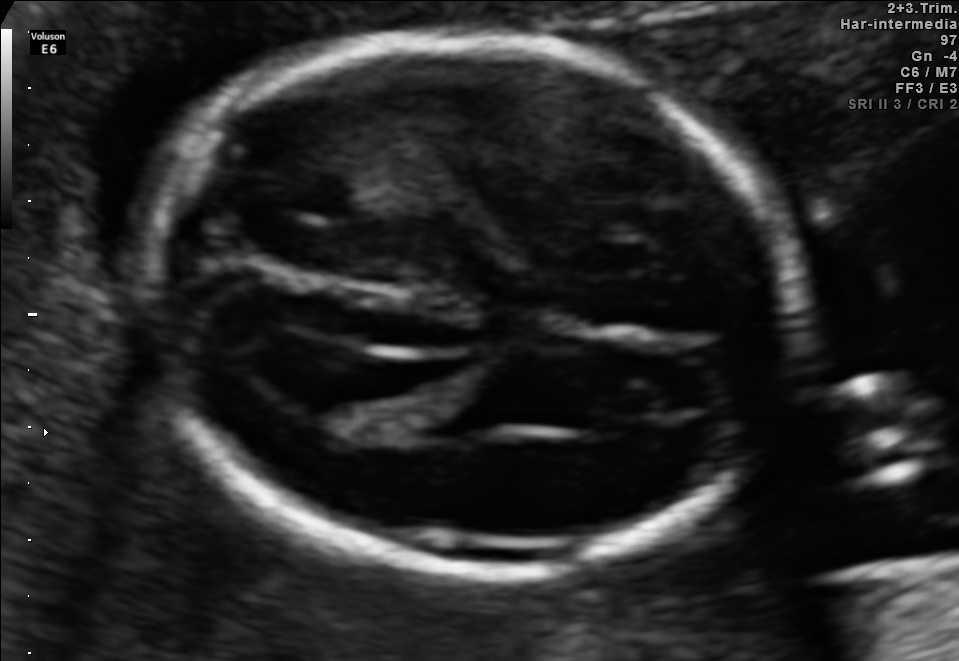
Which standard ultrasound plane is shown: fetal abdomen, fetal brain, fetal femur, fetal thorax, maternal cervix, or other? If it's fetal brain and one of the three standard brain planes (trans-thalamic, trans-cerebellum, trans-ventricular), name which.

Fetal brain (trans-ventricular plane)